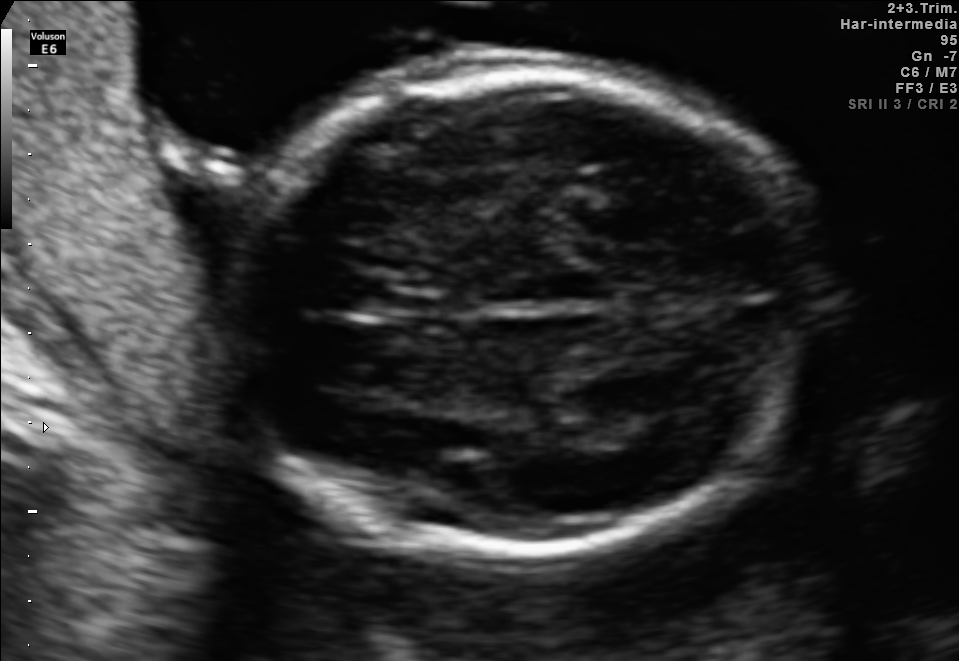
Fetal brain, trans-thalamic plane. Locate the fetal head.

Head: [209,74,800,555]